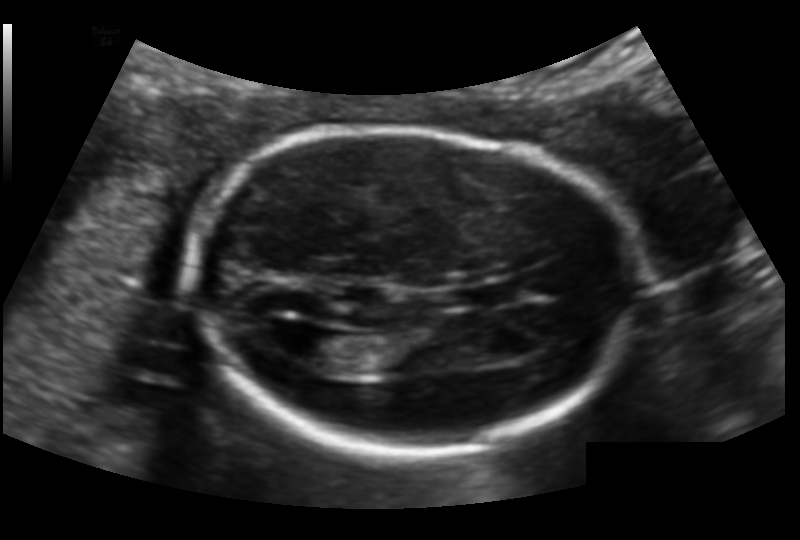
In this fetal head ultrasound, give the bounding box of the lateral ventricle. Image width: 105.5 mm.

[282,320,344,368]